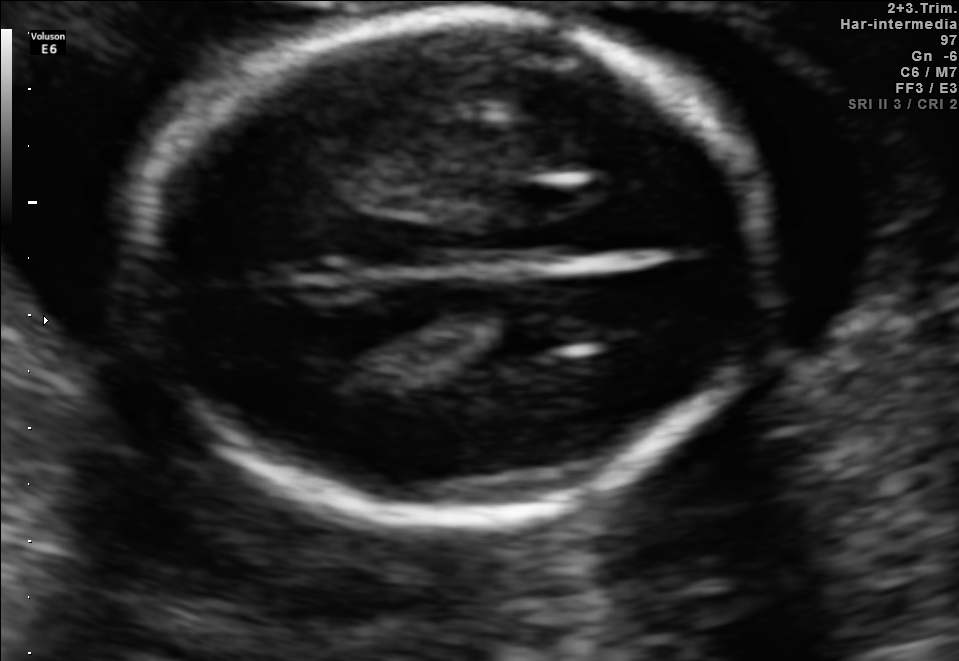
Fetal brain, trans-thalamic plane. Give [x1,y1,x2,y2] bounding boxes for each visible structure among: fetal head, CSP, LV.

Head: [125,17,768,518]